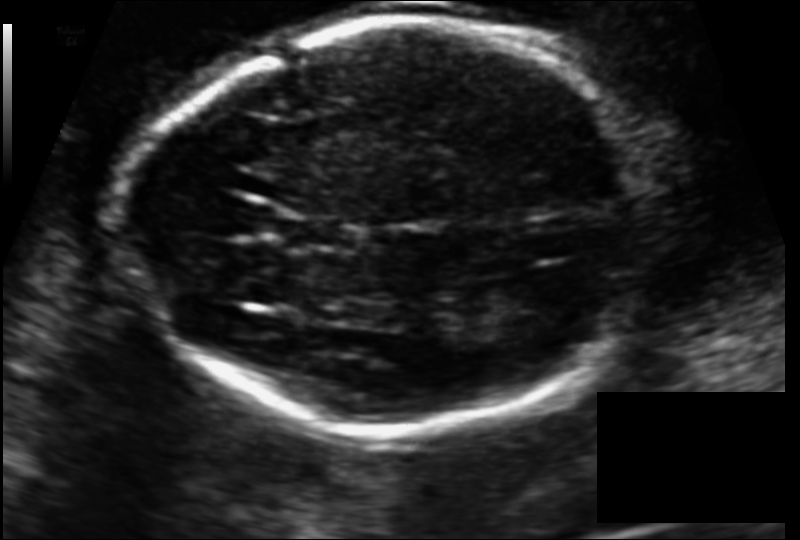
In this fetal head ultrasound, give the bounding box of the fetal head. Image width: 98.9 mm.

[128,19,652,433]